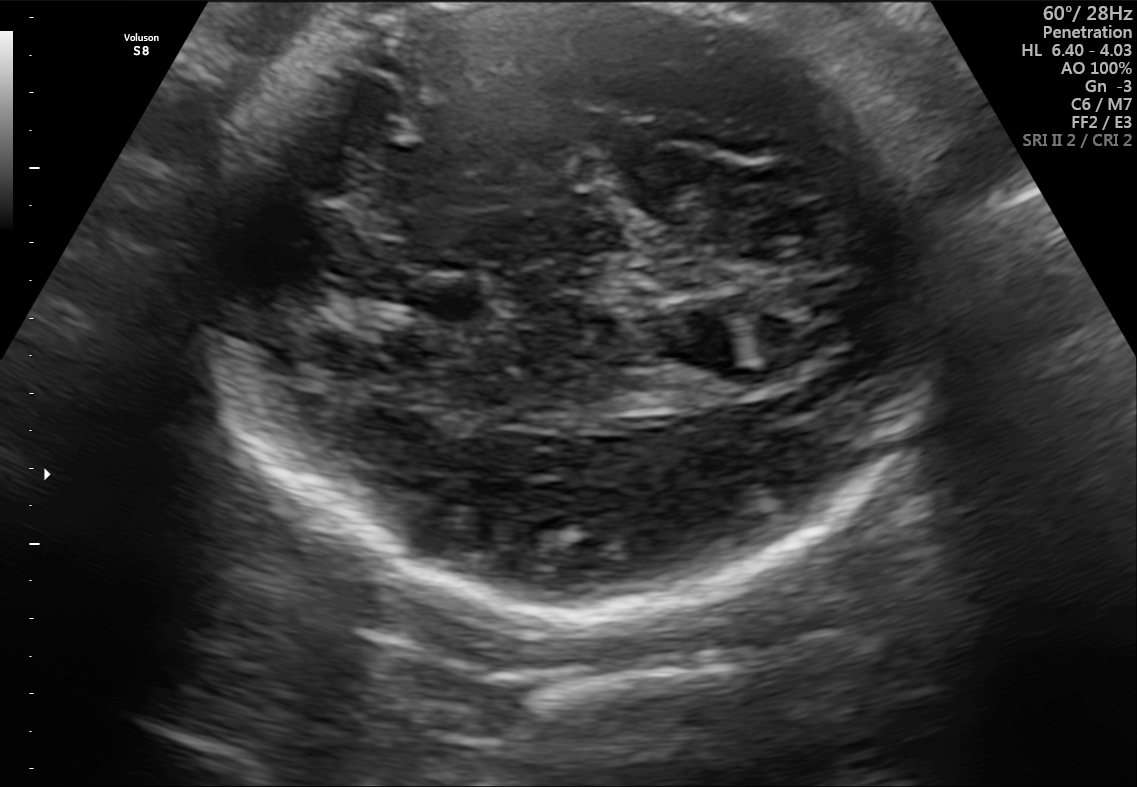
Fetal brain, trans-thalamic plane. Give [x1,y1,x2,y2] bounding boxes for each visible structure among: fetal head, CSP, LV.

Head: [209,5,938,620]
CSP: [408,276,487,316]